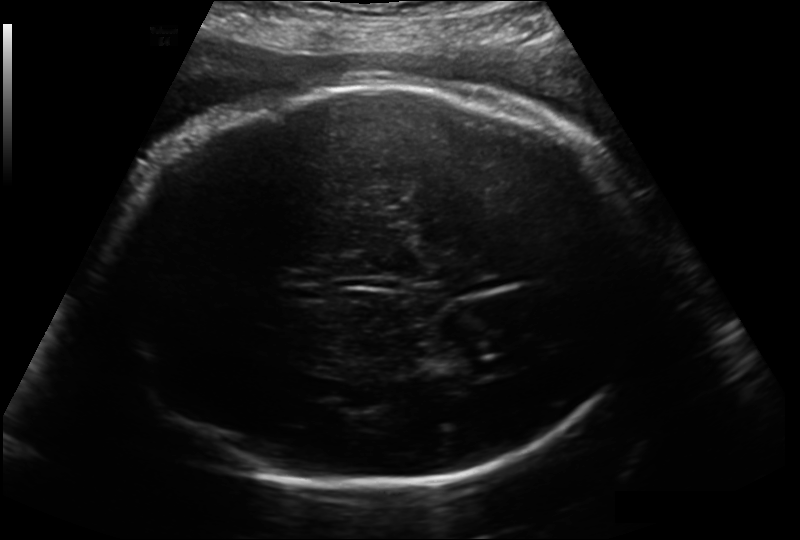
What is the fetal head circumference? Image width is 171.3 mm.

317.6 mm